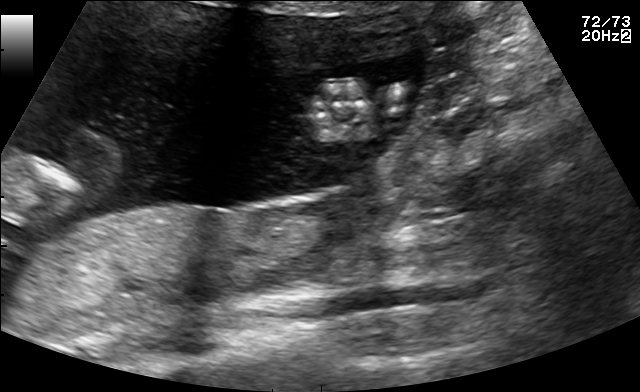
Identify the standard plane in this ultrasound image: fetal abdomen, fetal brain, fetal femur, fetal thorax, maternal cervix, or other. If it's fetal brain and one of the three standard brain planes (trans-thalamic, trans-cerebellum, trans-ventricular), name which.

Other